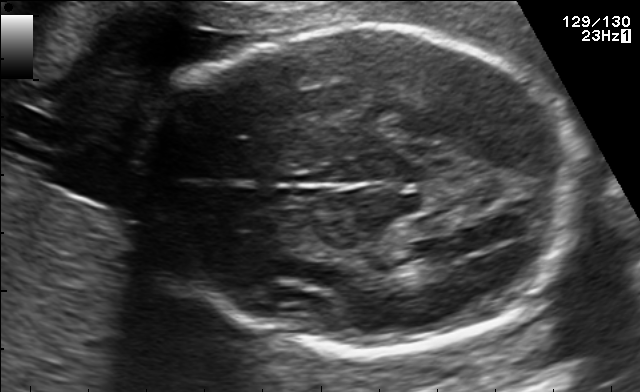
Fetal brain, trans-ventricular plane. Locate the fetal head.

Head: [138,21,590,357]